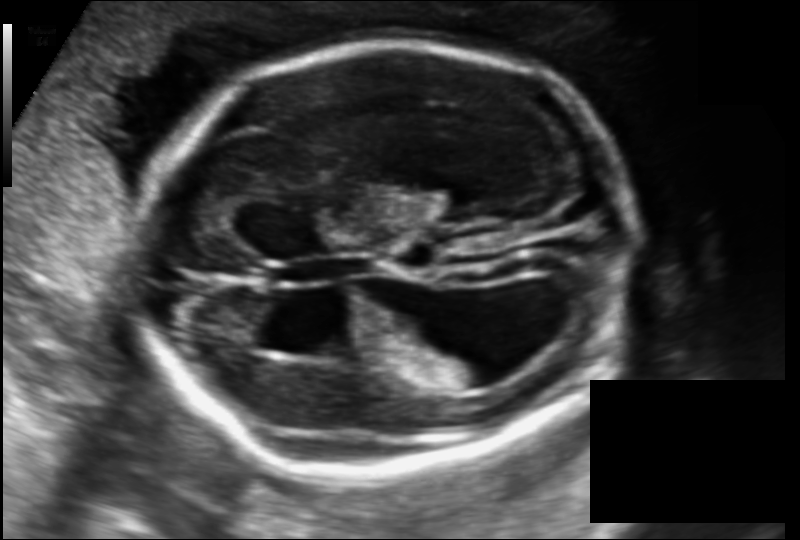
What is the fetal head circumference? Image width is 112.8 mm.

213.5 mm